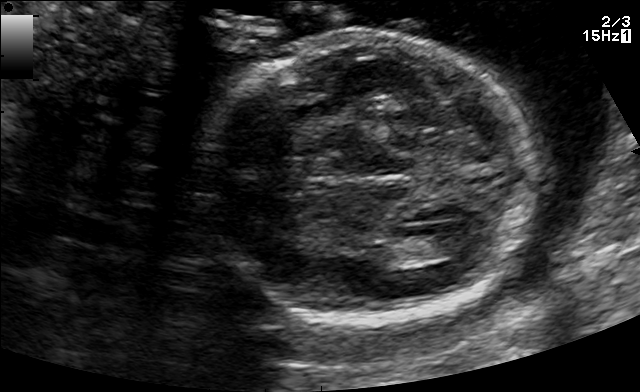
In this fetal brain, trans-ventricular plane, give bounding boxes for the head outline, cavum septum pellucidum (CSP), and lateral ventricle (LV), where visible.

Head: [190,26,544,330]
CSP: [302,171,341,191]
Lateral ventricle: [426,231,478,260]